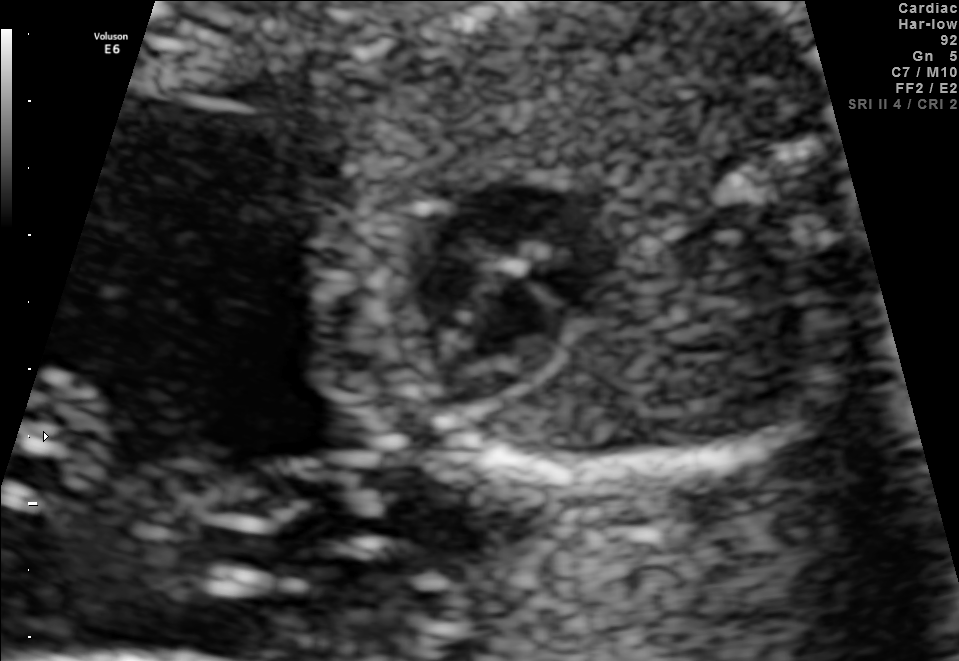
This is a 2D ultrasound frame. Does it show fetal abdomen, fetal brain, fetal femur, fetal thorax, maternal cervix, or other? If it's fetal brain and one of the three standard brain planes (trans-thalamic, trans-cerebellum, trans-ventricular), name which.

Fetal thorax